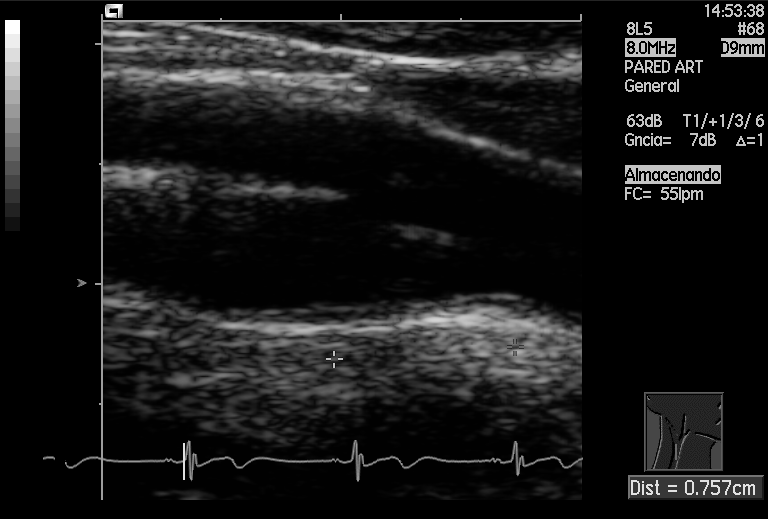
Classify this ultrasound image as one of these — fetal abdomen, fetal brain, fetal femur, fetal thorax, maternal cervix, or other. If it's fetal brain and one of the three standard brain planes (trans-thalamic, trans-cerebellum, trans-ventricular), name which.

Other